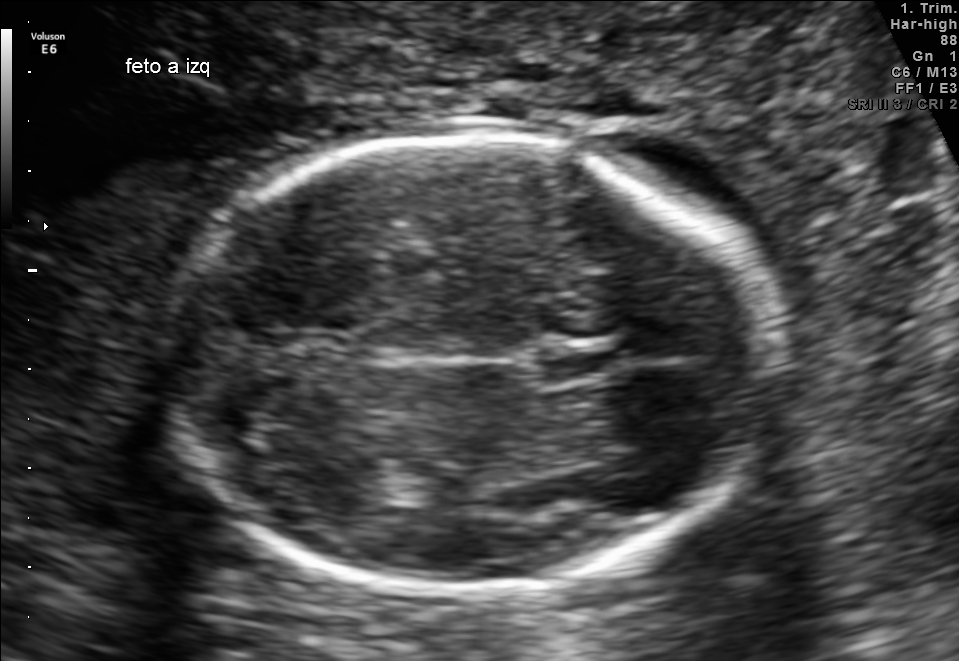
Fetal brain, trans-thalamic plane. Give [x1,y1,x2,y2] bounding boxes for each visible structure among: fetal head, CSP, LV.

Head: [163,137,780,590]
CSP: [539,342,619,380]